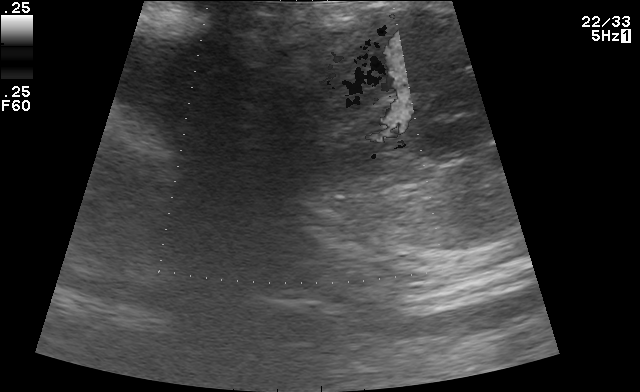
Classify this ultrasound image as one of these — fetal abdomen, fetal brain, fetal femur, fetal thorax, maternal cervix, or other. If it's fetal brain and one of the three standard brain planes (trans-thalamic, trans-cerebellum, trans-ventricular), name which.

Other